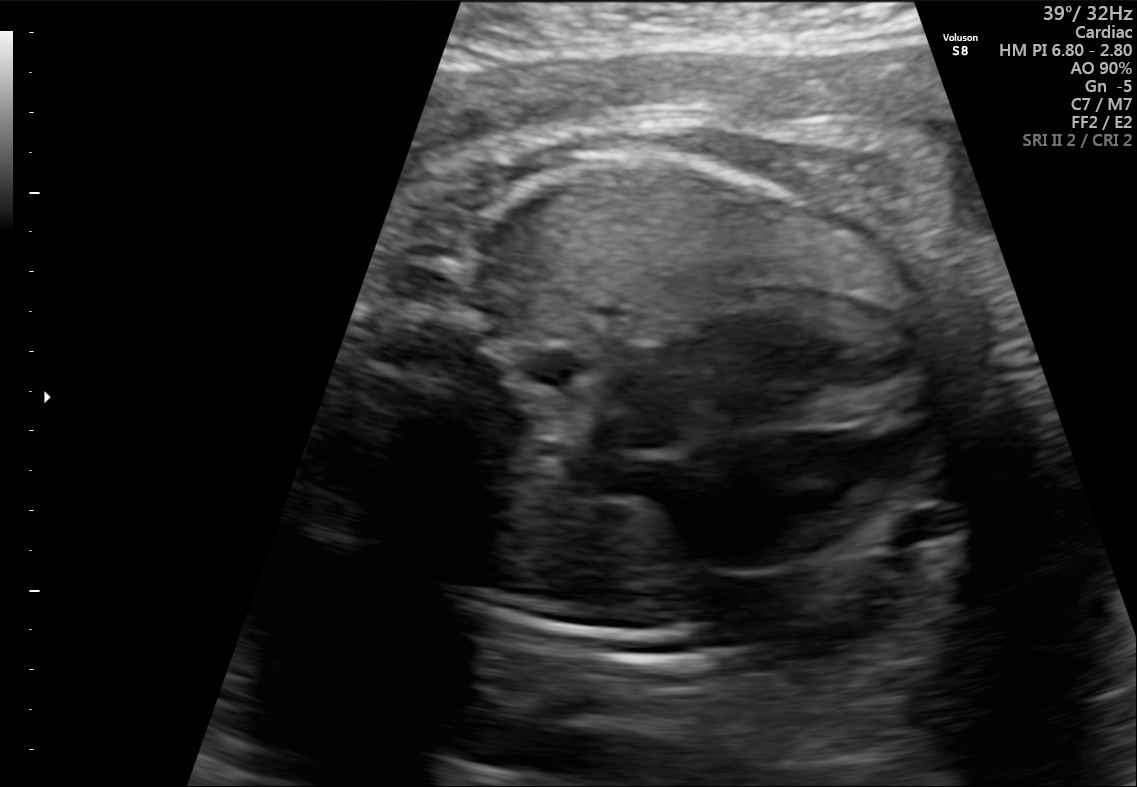
Classify this ultrasound image as one of these — fetal abdomen, fetal brain, fetal femur, fetal thorax, maternal cervix, or other. If it's fetal brain and one of the three standard brain planes (trans-thalamic, trans-cerebellum, trans-ventricular), name which.

Fetal thorax